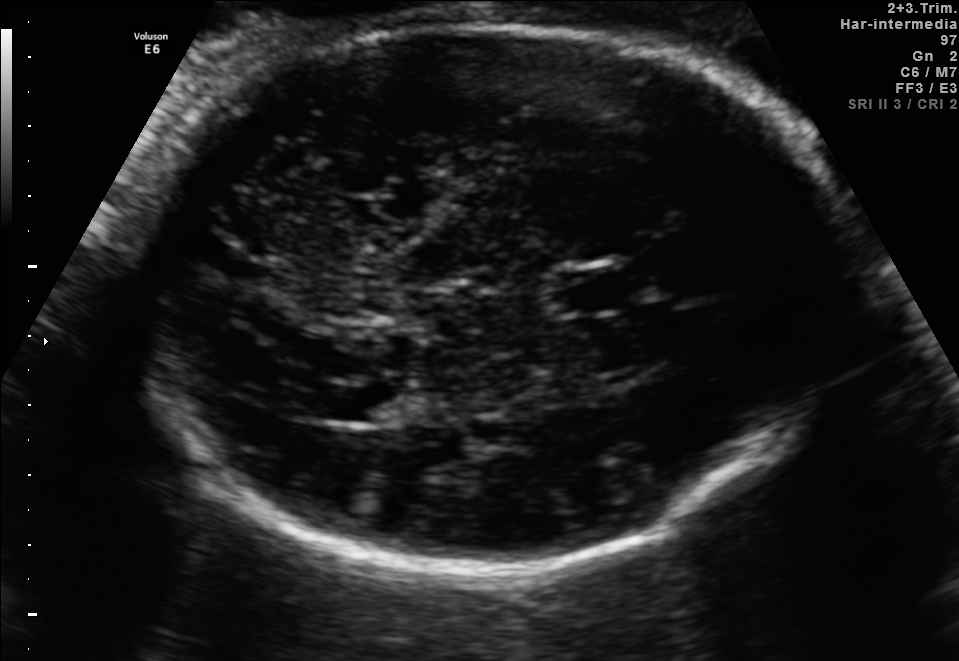
Fetal brain, trans-thalamic plane. Where is the lateral ventricle?

Lateral ventricle bounding box: [305,383,391,424]